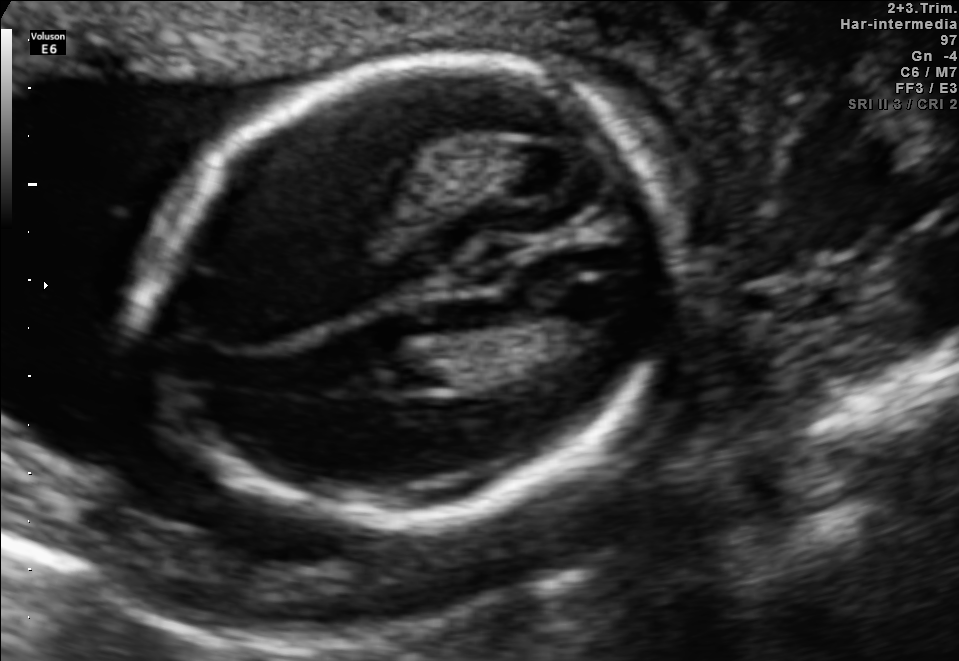
Fetal brain, trans-thalamic plane. Locate the fetal head and, if visible, the cavum septum pellucidum (CSP) and lateral ventricle (LV). Give bounding boxes as [x1,y1,x2,y2].

Head: [140,63,677,526]